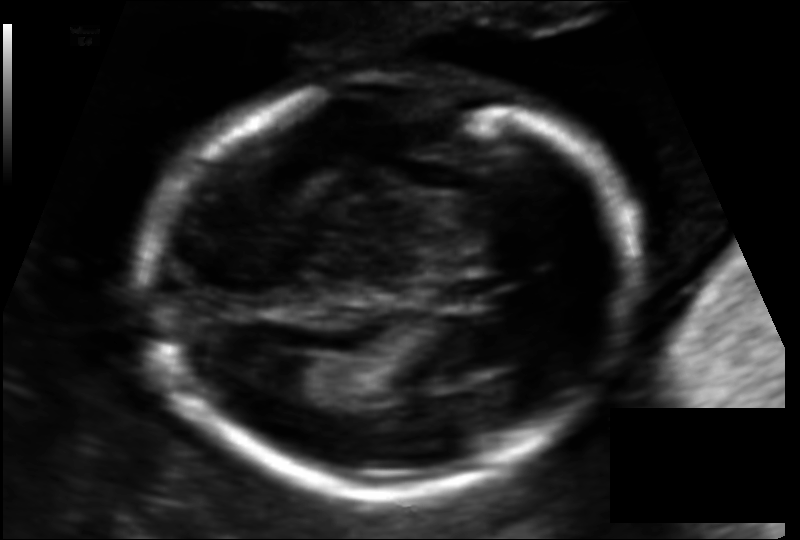
Fetal head ultrasound. Image width: 92.3 mm. Locate the cavum septum pellucidum.

CSP: [430,272,504,314]